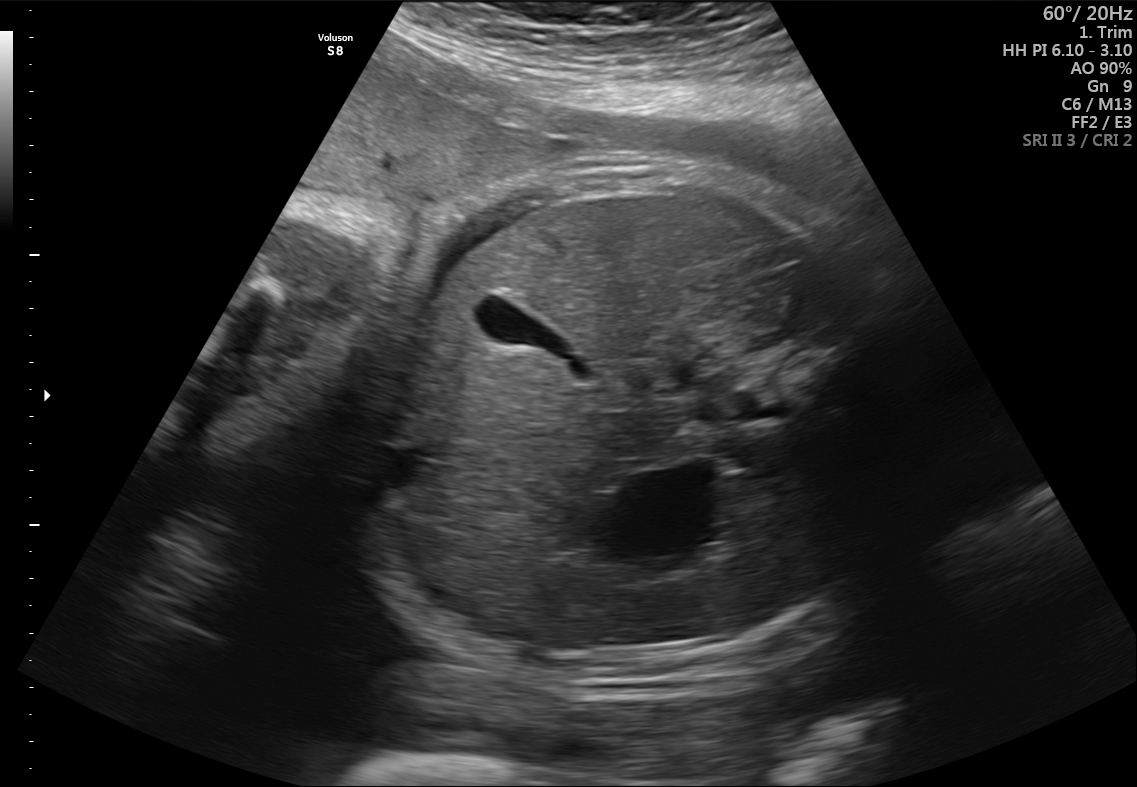
Classify this ultrasound image as one of these — fetal abdomen, fetal brain, fetal femur, fetal thorax, maternal cervix, or other. If it's fetal brain and one of the three standard brain planes (trans-thalamic, trans-cerebellum, trans-ventricular), name which.

Fetal abdomen